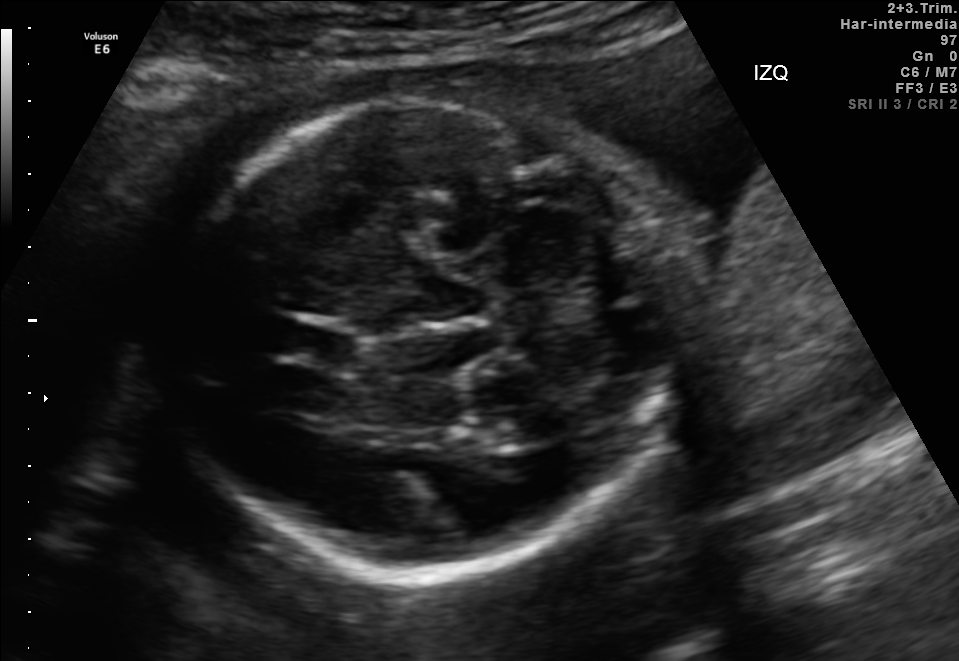
Fetal brain, trans-cerebellum plane. Locate the fetal head and, if visible, the cavum septum pellucidum (CSP) and lateral ventricle (LV). Give bounding boxes as [x1,y1,x2,y2].

Head: [169,94,704,577]
CSP: [278,315,362,372]